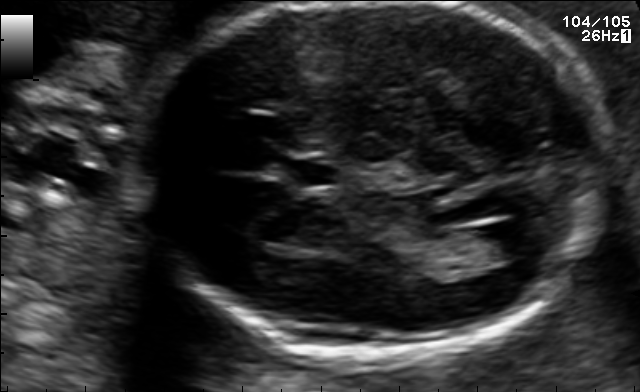
In this fetal brain, trans-ventricular plane, give the bounding box of the fetal head.

[119,3,619,365]